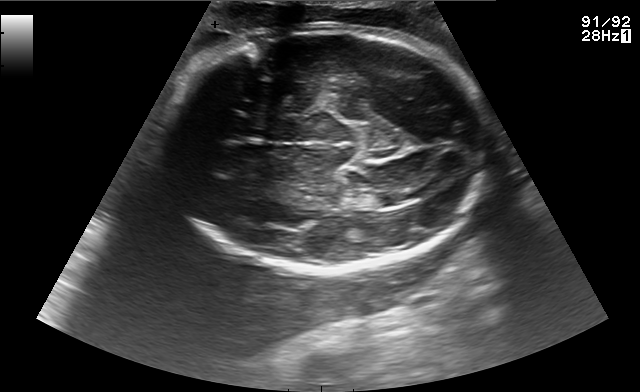
Fetal brain, trans-thalamic plane. Where is the fetal head?

Head bounding box: [160,25,493,273]